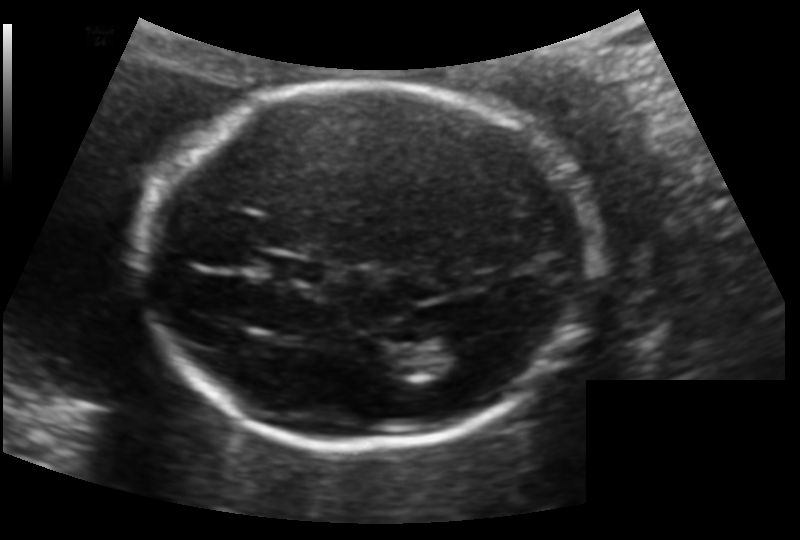
In this fetal head ultrasound, give the bounding box of the cavum septum pellucidum. Image width: 106.4 mm.

[263,251,328,290]